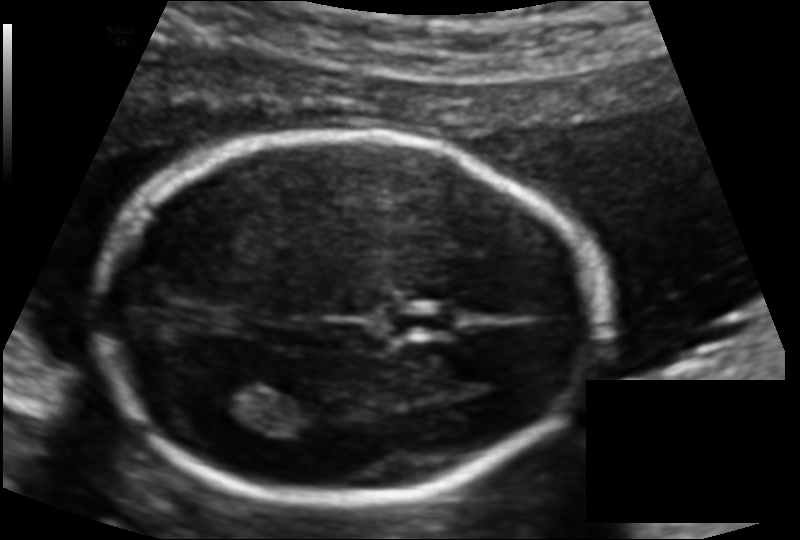
Measure the fetal head circumference shown in this ultrasound image. Image width: 91.6 mm.

Head circumference: 163.4 mm.